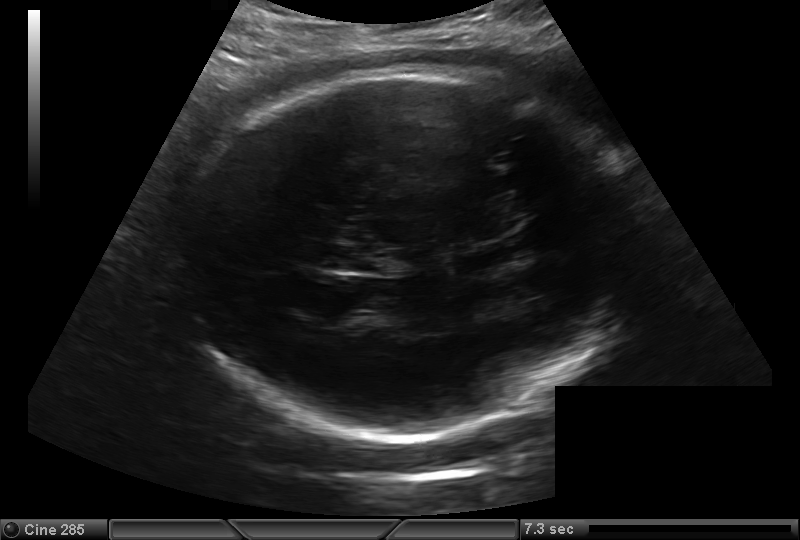
Estimate the fetal head circumference from this 2D ultrasound. Image width: 173.2 mm.

Head circumference: 288.9 mm.